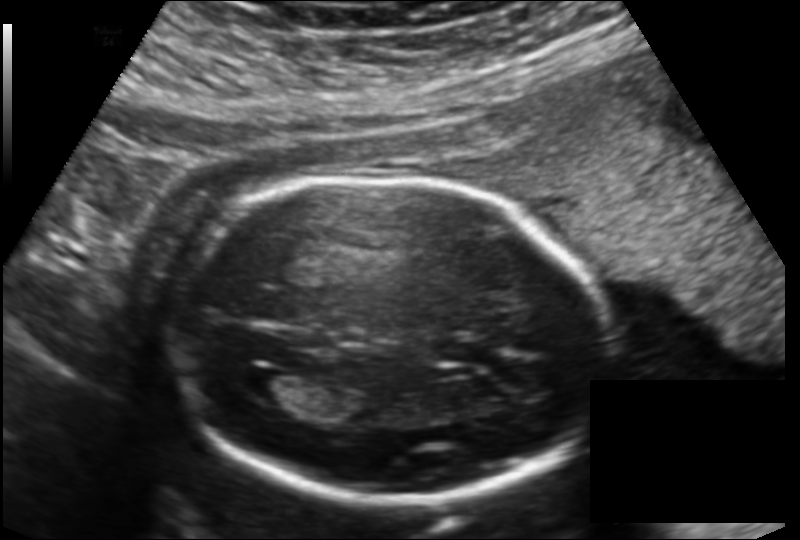
From this fetal ultrasound, estimate the head circumference (image width 120.4 mm).

Head circumference: 183.0 mm.